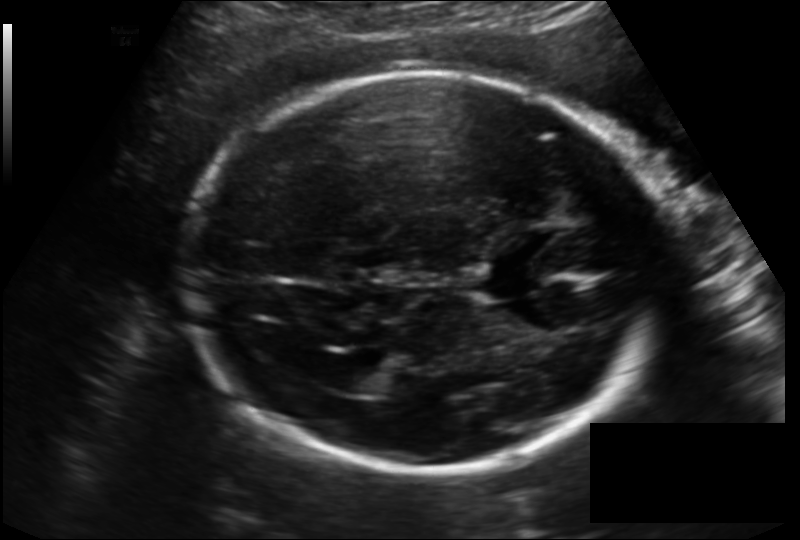
Fetal head ultrasound. Image width: 133.1 mm. Locate the fetal head and, if visible, the cavum septum pellucidum (CSP) and lateral ventricle (LV). Give bounding boxes as [x1,y1,x2,y2].

Head: [189,74,663,476]
CSP: [474,256,543,302]
Lateral ventricle: [333,363,385,396]